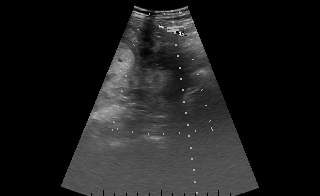
Identify the standard plane in this ultrasound image: fetal abdomen, fetal brain, fetal femur, fetal thorax, maternal cervix, or other. If it's fetal brain and one of the three standard brain planes (trans-thalamic, trans-cerebellum, trans-ventricular), name which.

Other